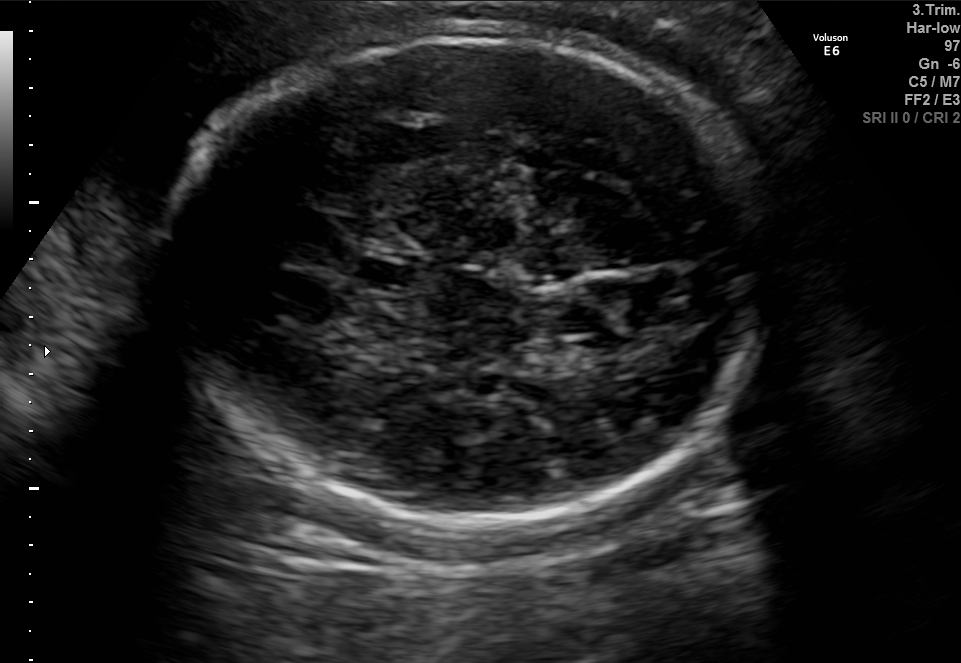
Fetal brain, trans-thalamic plane. Give [x1,y1,x2,y2] bounding boxes for each visible structure among: fetal head, CSP, LV.

Head: [165,32,780,533]
CSP: [353,257,415,288]